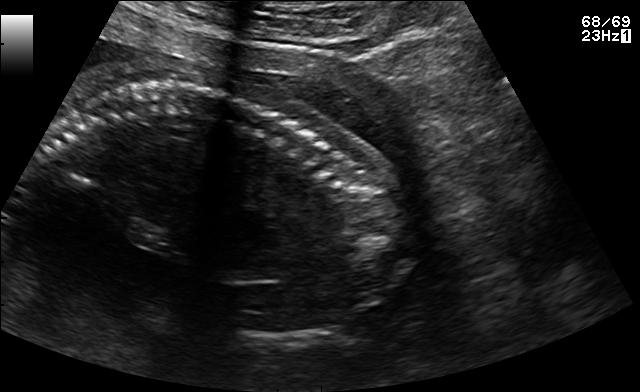
Which standard ultrasound plane is shown: fetal abdomen, fetal brain, fetal femur, fetal thorax, maternal cervix, or other? If it's fetal brain and one of the three standard brain planes (trans-thalamic, trans-cerebellum, trans-ventricular), name which.

Other